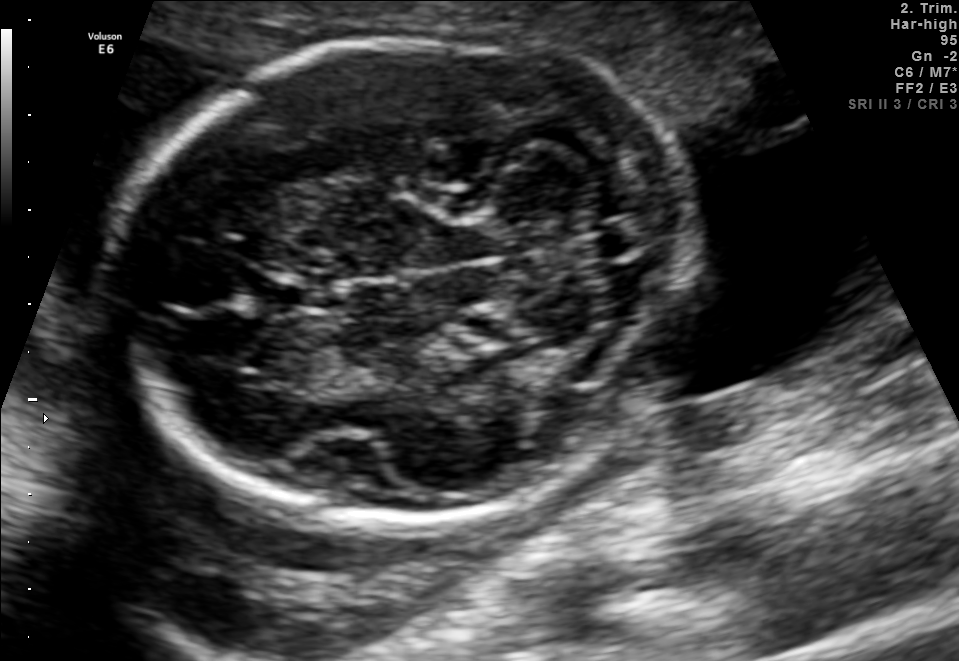
Fetal brain, trans-cerebellum plane. Locate the fetal head.

Head: [117,38,682,527]